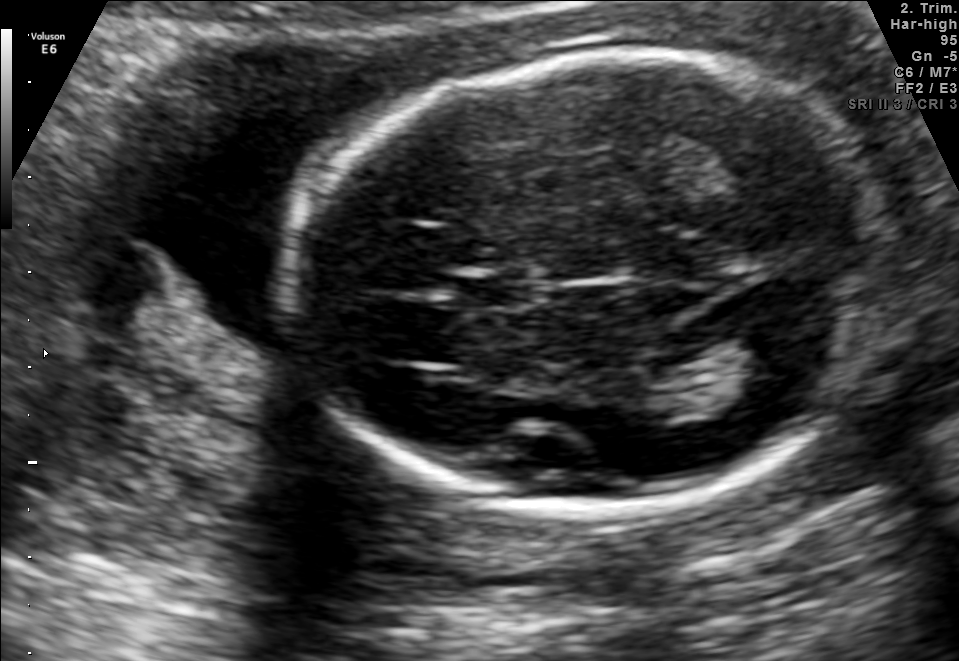
In this fetal brain, trans-thalamic plane, give the bounding box of the lateral ventricle.

[692,330,820,418]